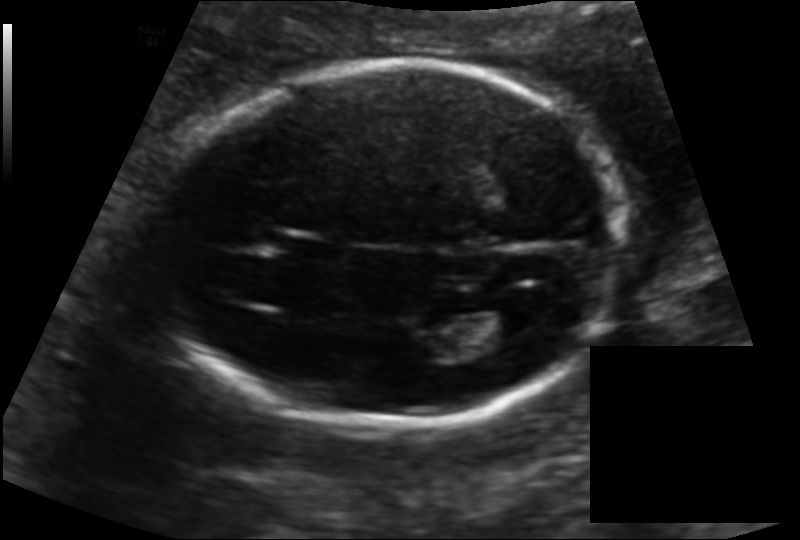
In this fetal head ultrasound, give the bounding box of the lateral ventricle. Image width: 110.8 mm.

[457,287,544,352]